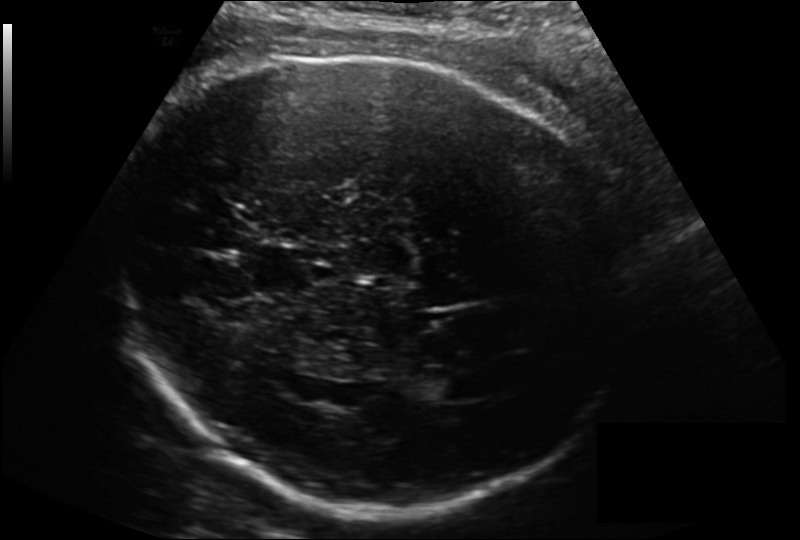
Fetal head ultrasound. Image width: 159.6 mm. Where is the lateral ventricle?

Lateral ventricle bounding box: [423,376,475,401]